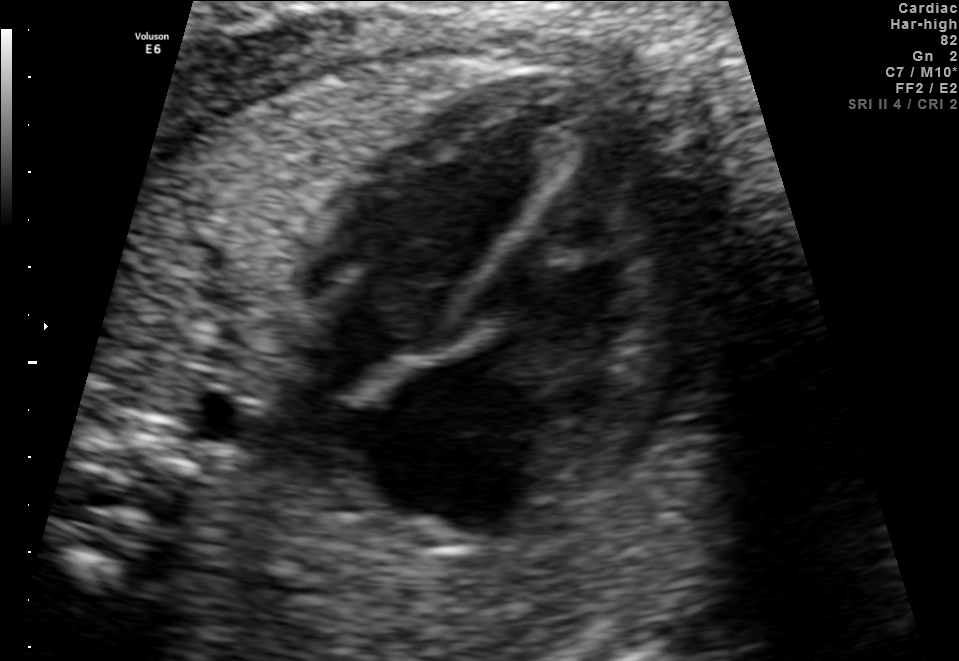
Which standard ultrasound plane is shown: fetal abdomen, fetal brain, fetal femur, fetal thorax, maternal cervix, or other? If it's fetal brain and one of the three standard brain planes (trans-thalamic, trans-cerebellum, trans-ventricular), name which.

Fetal thorax